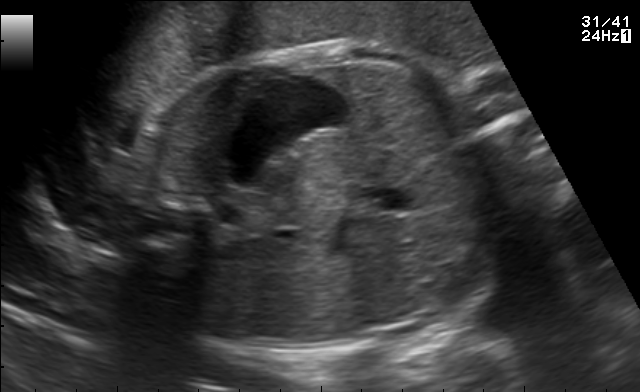
Classify this ultrasound image as one of these — fetal abdomen, fetal brain, fetal femur, fetal thorax, maternal cervix, or other. If it's fetal brain and one of the three standard brain planes (trans-thalamic, trans-cerebellum, trans-ventricular), name which.

Fetal abdomen